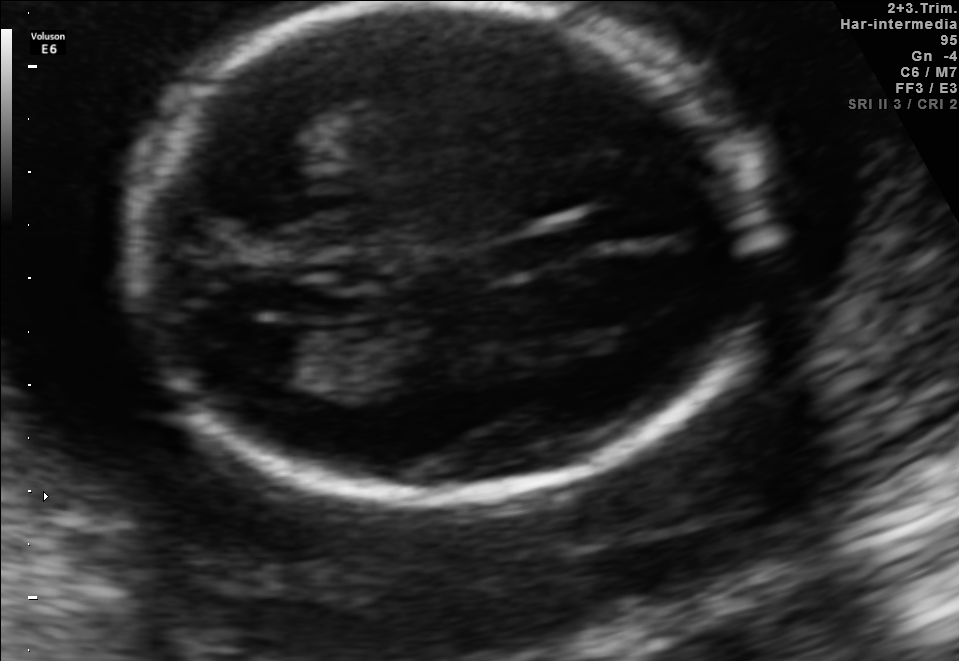
Fetal brain, trans-ventricular plane. Locate the fetal head and, if visible, the cavum septum pellucidum (CSP) and lateral ventricle (LV). Give bounding boxes as [x1,y1,x2,y2].

Head: [109,4,788,507]
Lateral ventricle: [222,319,311,380]